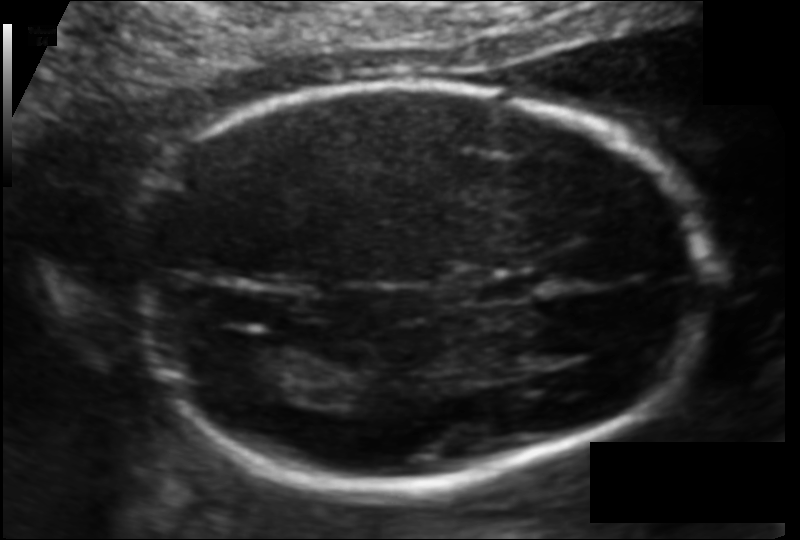
Fetal head ultrasound. Image width: 87.4 mm. Locate the fetal head.

Head: [123,82,705,486]